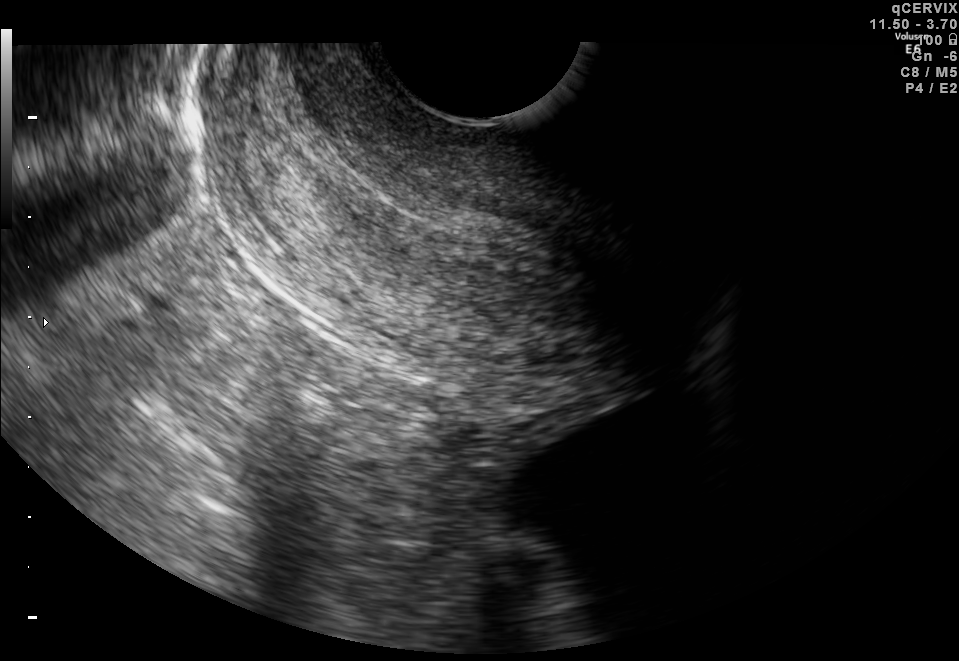
Classify this ultrasound image as one of these — fetal abdomen, fetal brain, fetal femur, fetal thorax, maternal cervix, or other. If it's fetal brain and one of the three standard brain planes (trans-thalamic, trans-cerebellum, trans-ventricular), name which.

Maternal cervix